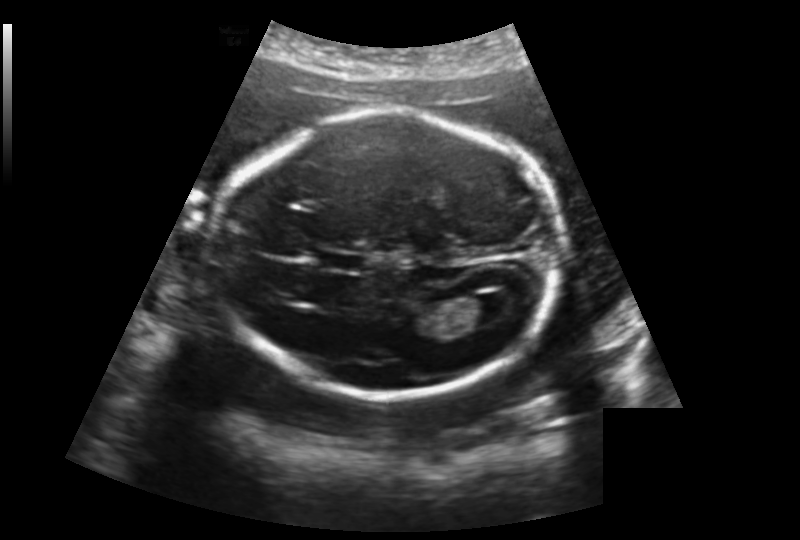
Fetal head ultrasound. Image width: 150.3 mm. Locate the fetal head and, if visible, the cavum septum pellucidum (CSP) and lateral ventricle (LV). Give bounding boxes as [x1,y1,x2,y2].

Head: [214,114,563,394]
CSP: [315,248,368,276]
Lateral ventricle: [462,289,520,330]